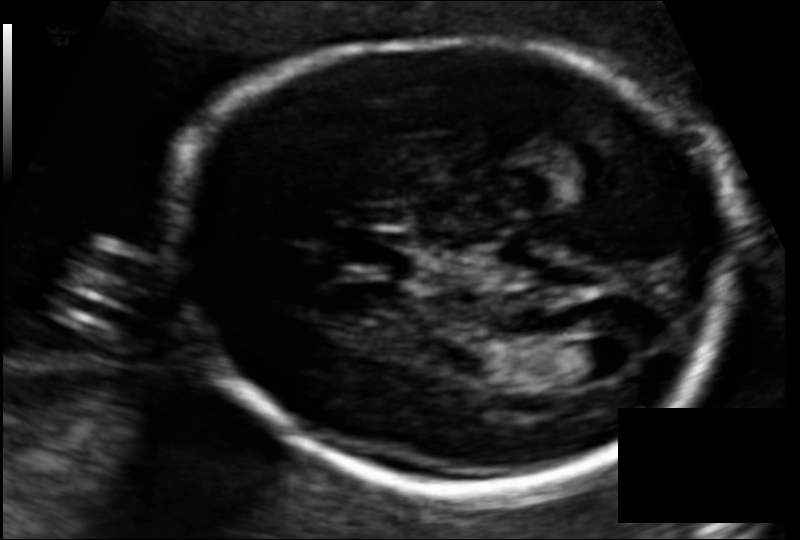
In this fetal head ultrasound, give the bounding box of the cavum septum pellucidum. Image width: 86.4 mm.

[342,228,416,277]